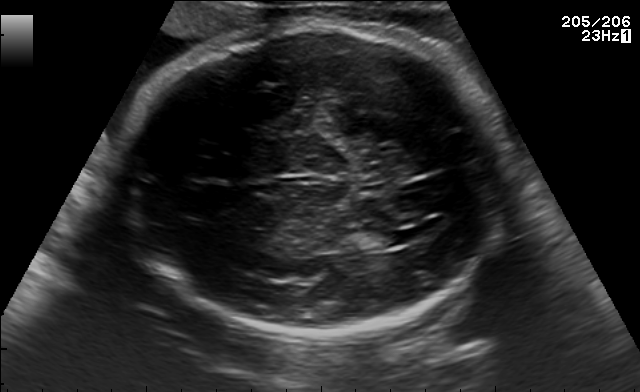
Fetal brain, trans-ventricular plane. Locate the fetal head and, if visible, the cavum septum pellucidum (CSP) and lateral ventricle (LV). Give bounding boxes as [x1,y1,x2,y2].

Head: [123,24,511,338]